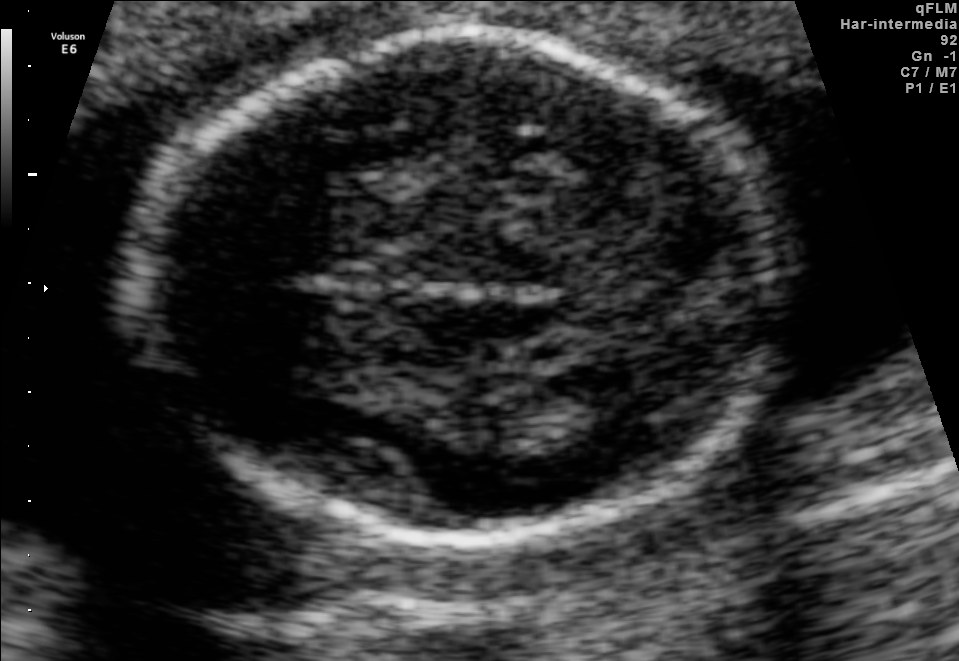
In this fetal brain, trans-thalamic plane, give bounding boxes for the head outline, cavum septum pellucidum (CSP), and lateral ventricle (LV), where visible.

Head: [130,30,785,541]